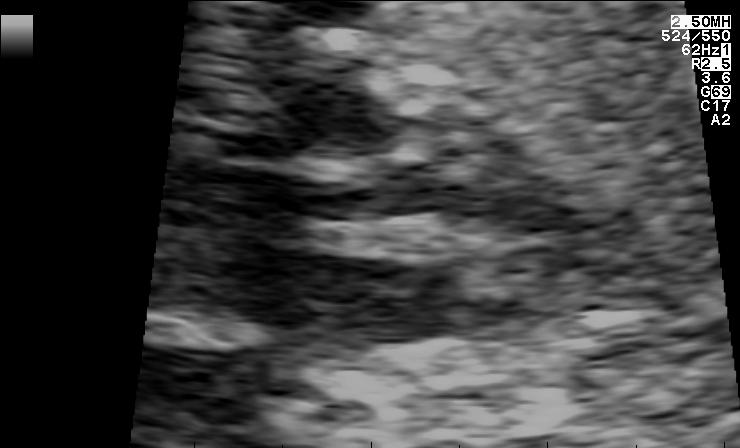
Which standard ultrasound plane is shown: fetal abdomen, fetal brain, fetal femur, fetal thorax, maternal cervix, or other? If it's fetal brain and one of the three standard brain planes (trans-thalamic, trans-cerebellum, trans-ventricular), name which.

Other